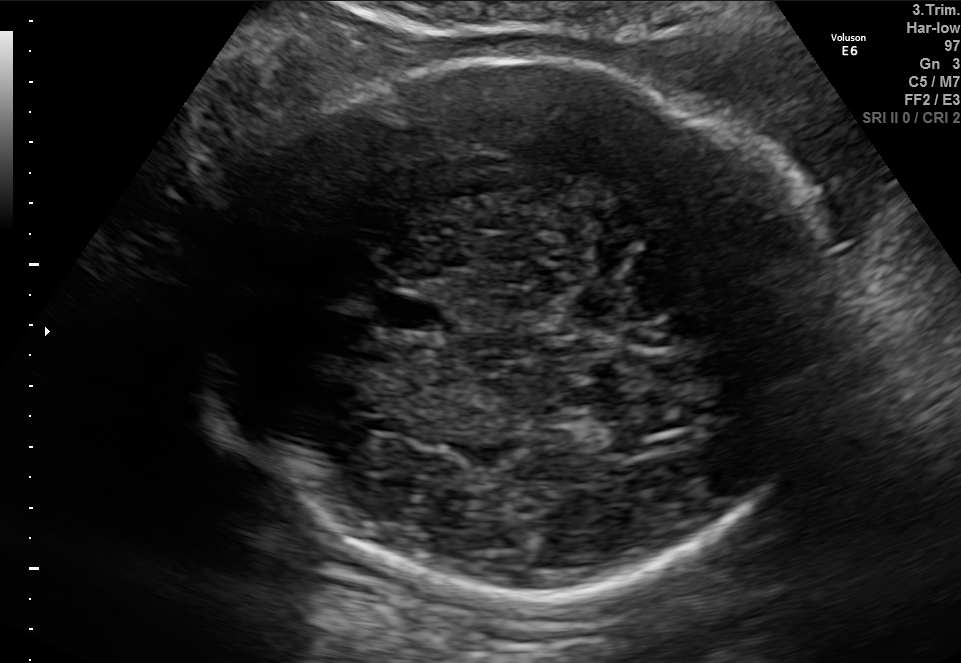
Fetal brain, trans-thalamic plane. Give [x1,y1,x2,y2] bounding boxes for each visible structure among: fetal head, CSP, LV.

Head: [197,56,838,593]
CSP: [376,292,453,332]